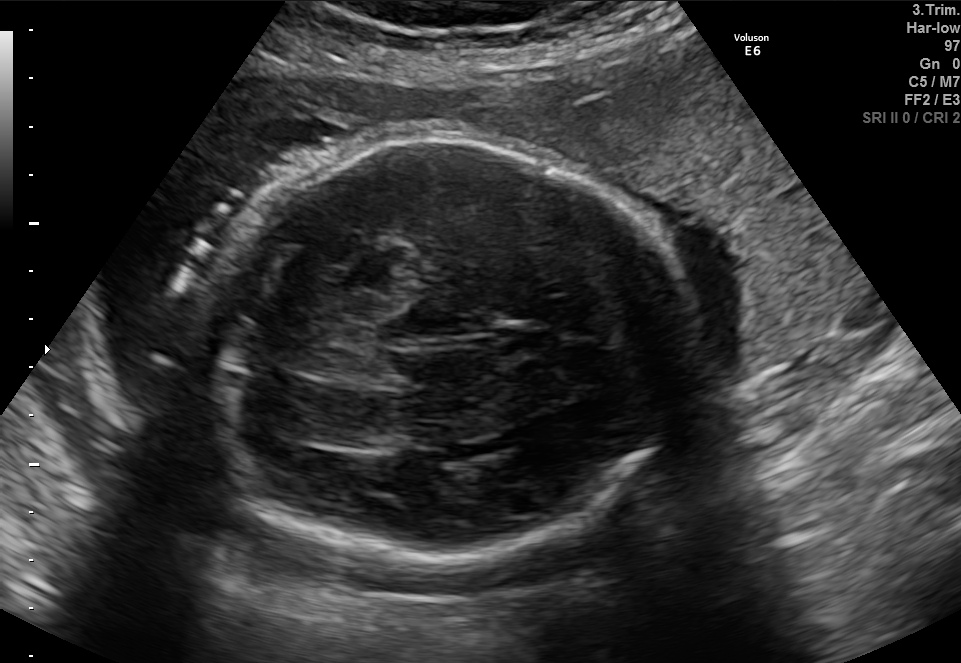
This is a 2D ultrasound frame. Does it show fetal abdomen, fetal brain, fetal femur, fetal thorax, maternal cervix, or other? If it's fetal brain and one of the three standard brain planes (trans-thalamic, trans-cerebellum, trans-ventricular), name which.

Fetal brain (trans-thalamic plane)